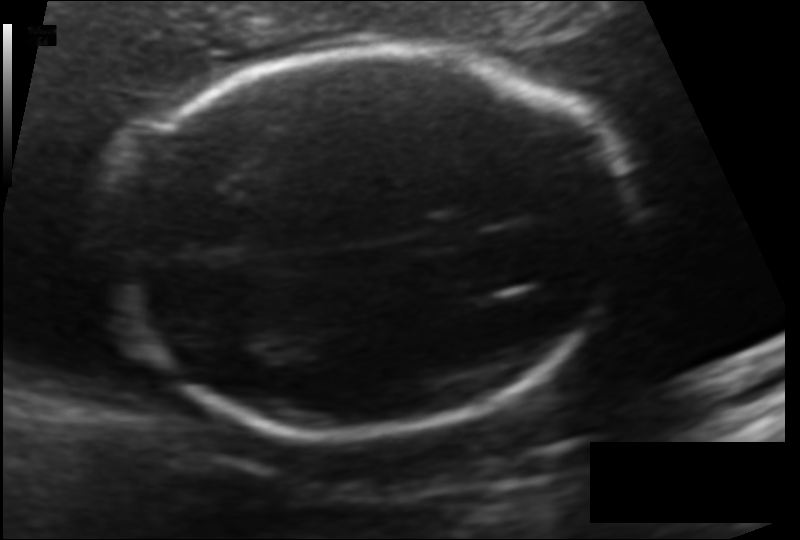
Estimate the fetal head circumference from this 2D ultrasound. Image width: 97.8 mm.

Head circumference: 178.7 mm.